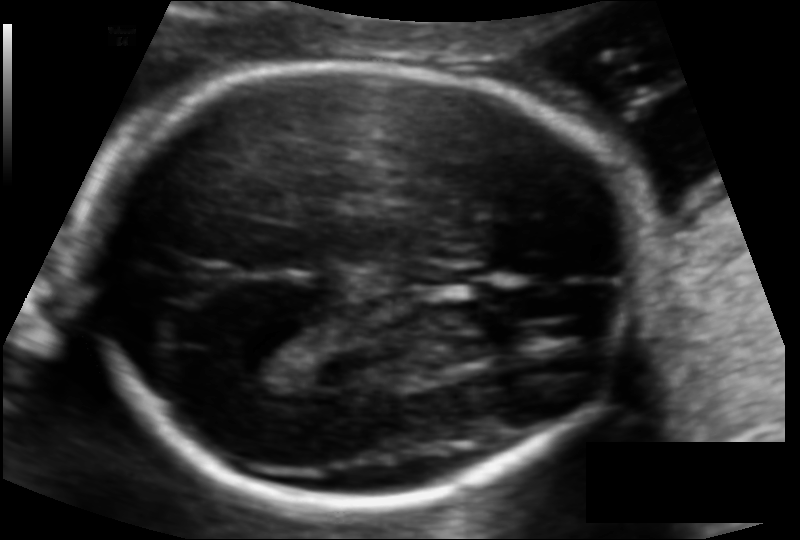
Estimate the fetal head circumference from this 2D ultrasound. Image width: 86.6 mm.

Head circumference: 176.2 mm.